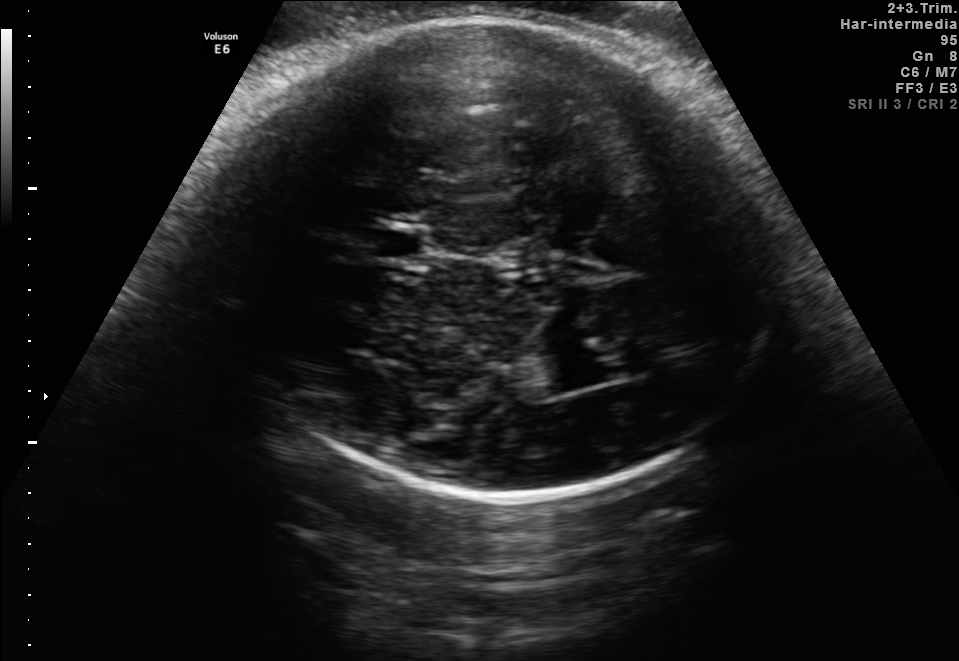
In this fetal brain, trans-thalamic plane, give the bounding box of the fetal head.

[214,22,781,499]